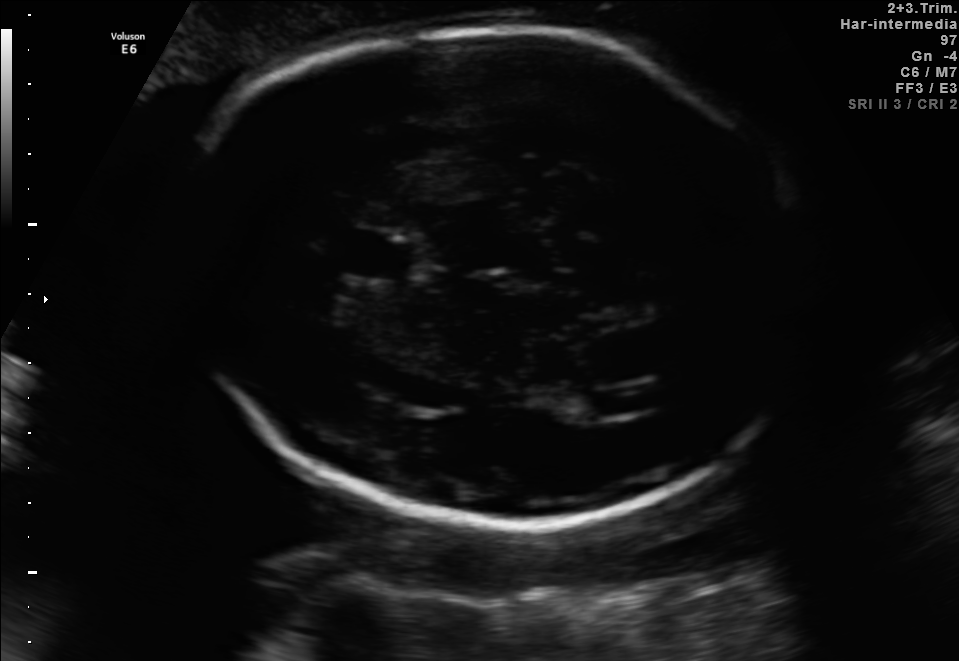
In this fetal brain, trans-ventricular plane, give the bounding box of the fetal head.

[160,14,831,533]